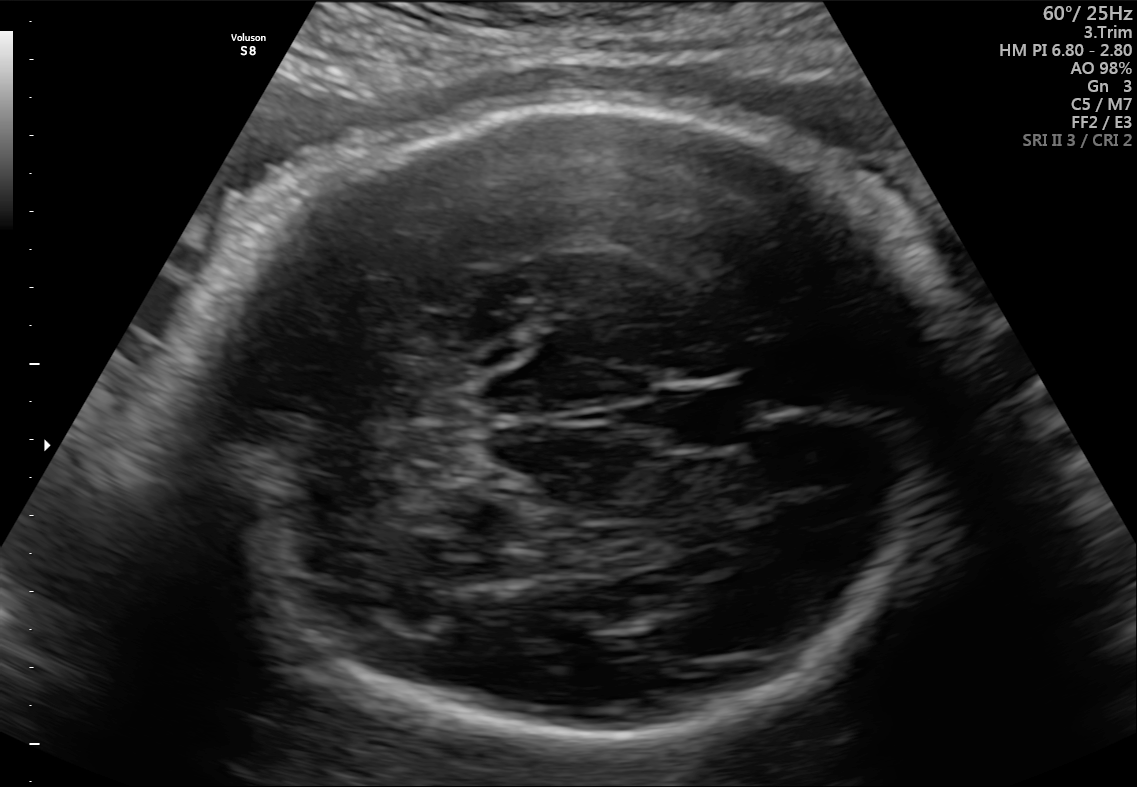
Fetal brain, trans-cerebellum plane. Where is the fetal head?

Head bounding box: [184,106,953,743]